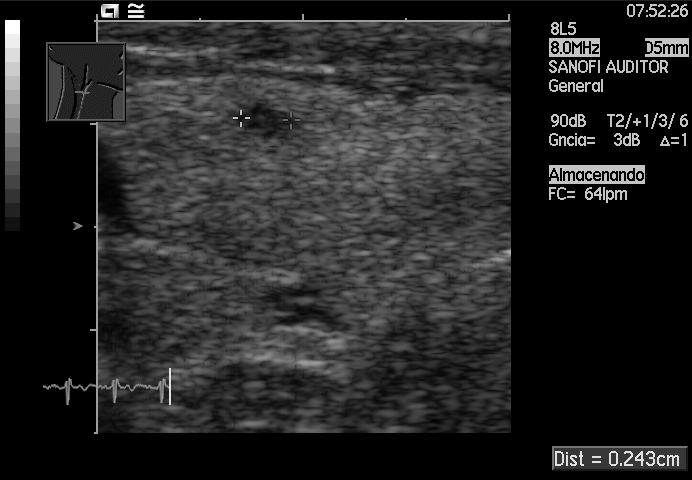
Identify the standard plane in this ultrasound image: fetal abdomen, fetal brain, fetal femur, fetal thorax, maternal cervix, or other. If it's fetal brain and one of the three standard brain planes (trans-thalamic, trans-cerebellum, trans-ventricular), name which.

Other